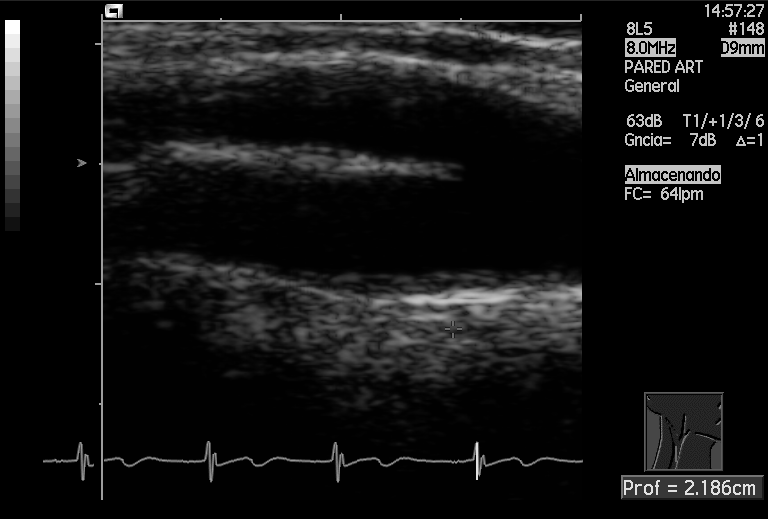
Classify this ultrasound image as one of these — fetal abdomen, fetal brain, fetal femur, fetal thorax, maternal cervix, or other. If it's fetal brain and one of the three standard brain planes (trans-thalamic, trans-cerebellum, trans-ventricular), name which.

Other